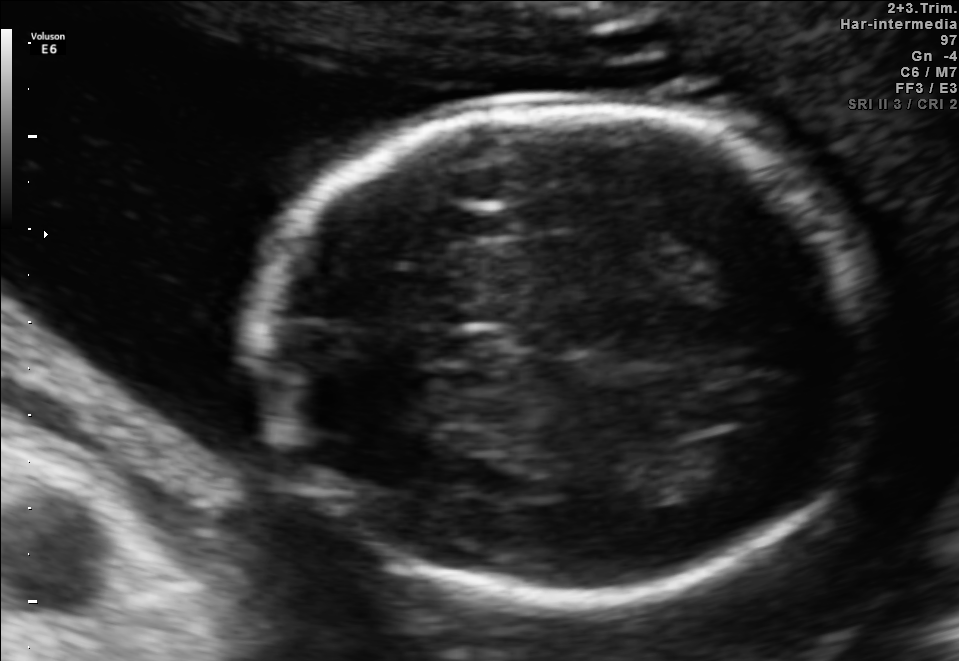
Fetal brain, trans-ventricular plane. Give [x1,y1,x2,y2] bounding boxes for each visible structure among: fetal head, CSP, LV.

Head: [241,98,896,607]
CSP: [426,331,508,367]
Lateral ventricle: [685,421,788,494]